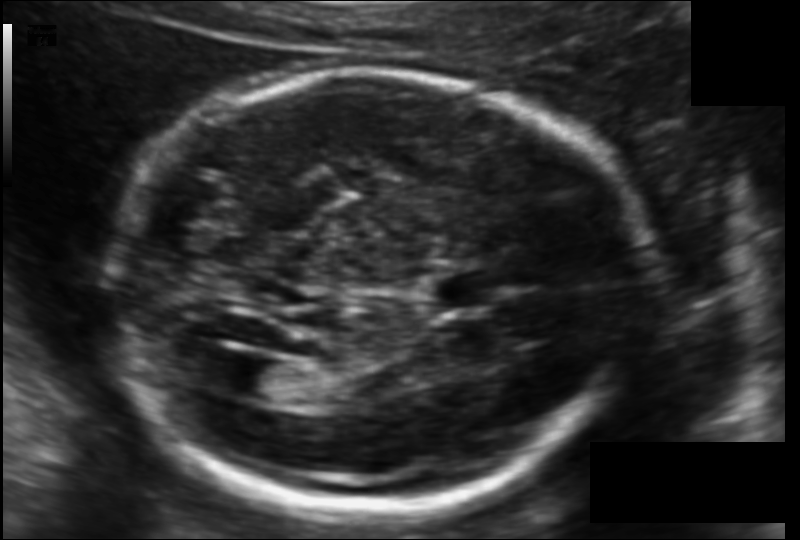
Fetal head ultrasound. Image width: 95.3 mm. Where is the lateral ventricle?

Lateral ventricle bounding box: [221,355,293,402]